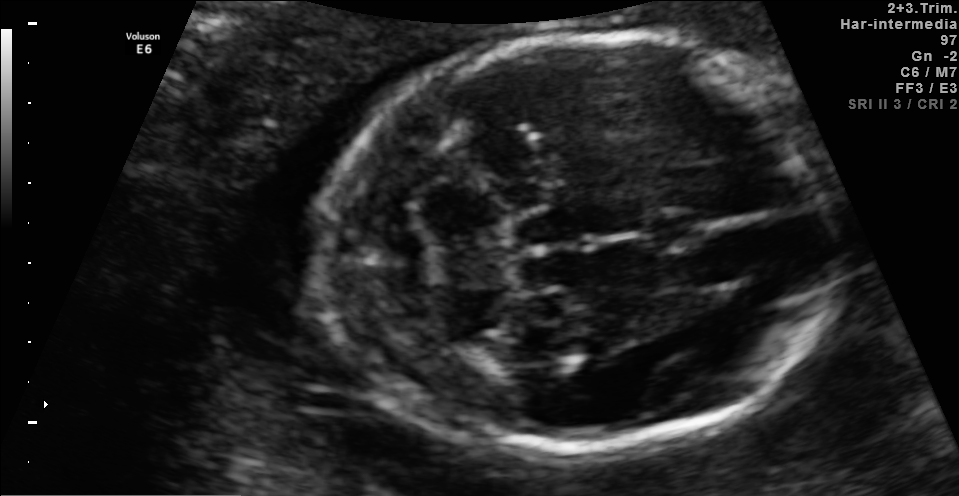
Fetal brain, trans-cerebellum plane. Locate the fetal head and, if visible, the cavum septum pellucidum (CSP) and lateral ventricle (LV). Give bounding boxes as [x1,y1,x2,y2].

Head: [316,36,843,448]
CSP: [638,208,710,252]